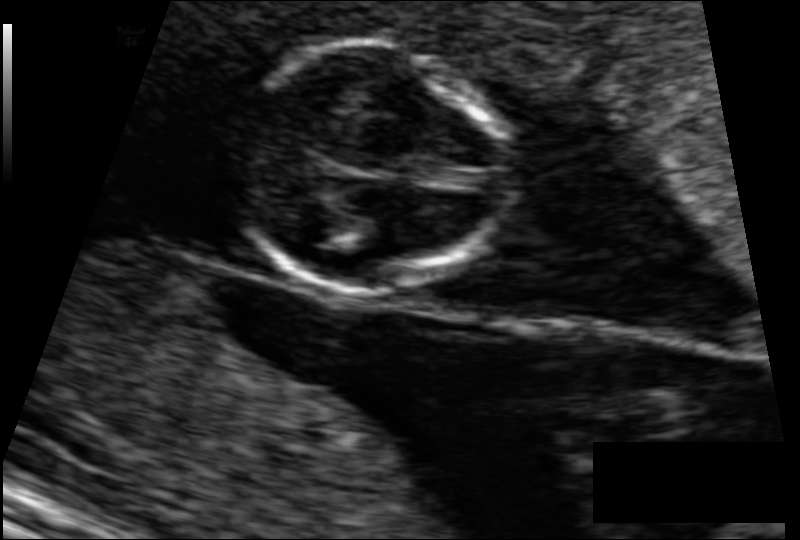
Measure the fetal head circumference shown in this ultrasound image. Image width: 66.3 mm.

Head circumference: 70.1 mm.